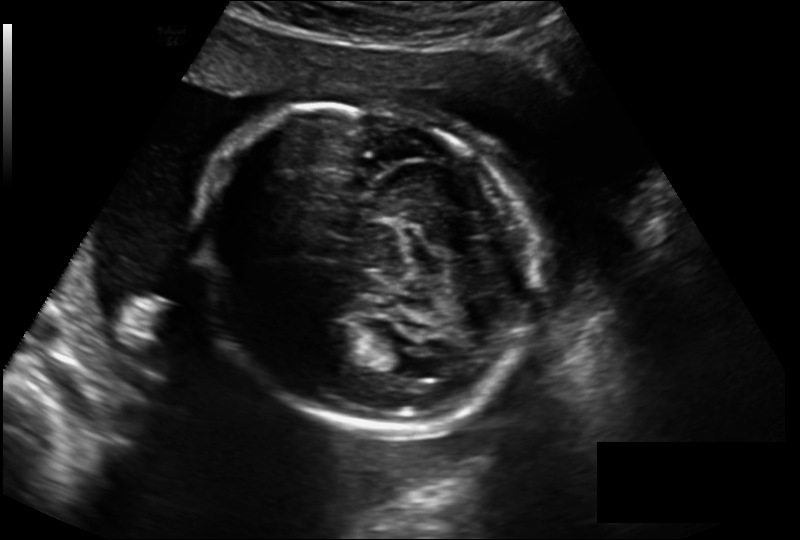
Estimate the fetal head circumference from this 2D ultrasound.

Head circumference: 229.4 mm (image width 168.7 mm).